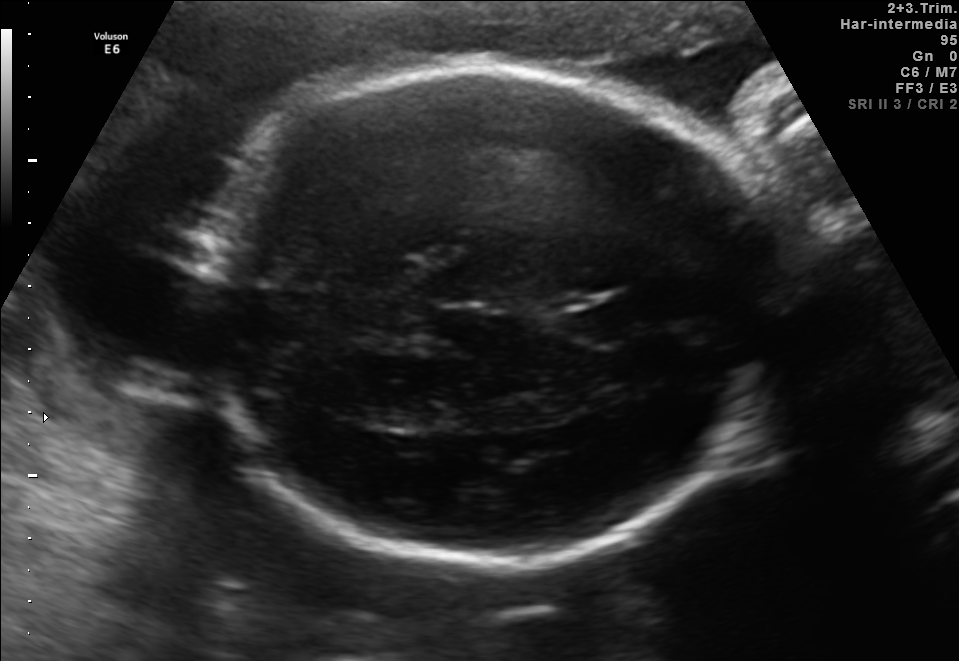
Fetal brain, trans-thalamic plane. Give [x1,y1,x2,y2] bounding boxes for each visible structure among: fetal head, CSP, LV.

Head: [191,68,786,561]
CSP: [571,289,650,347]
Lateral ventricle: [344,393,432,431]